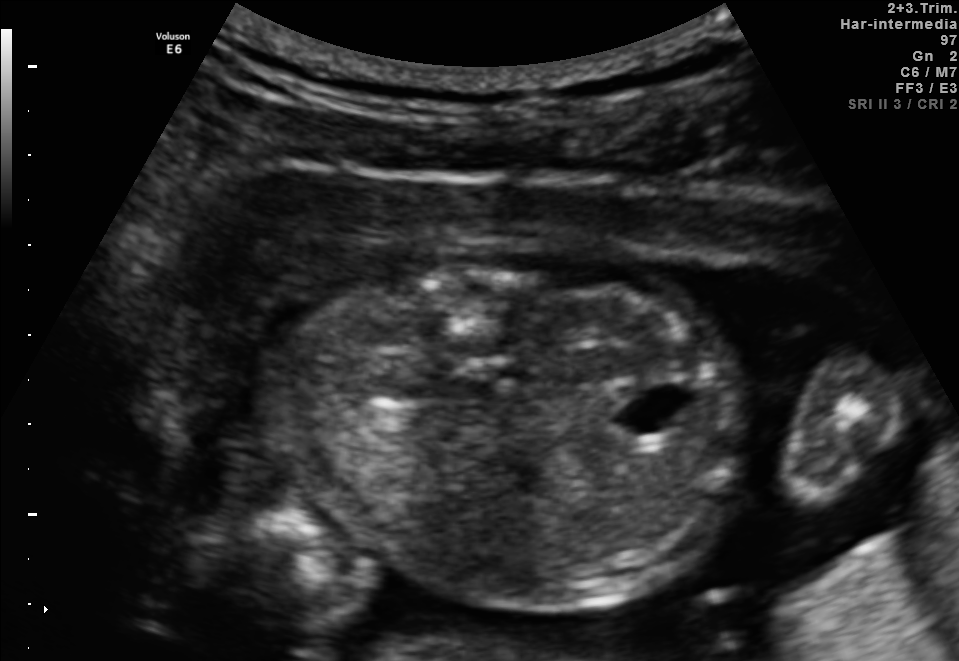
Classify this ultrasound image as one of these — fetal abdomen, fetal brain, fetal femur, fetal thorax, maternal cervix, or other. If it's fetal brain and one of the three standard brain planes (trans-thalamic, trans-cerebellum, trans-ventricular), name which.

Fetal abdomen